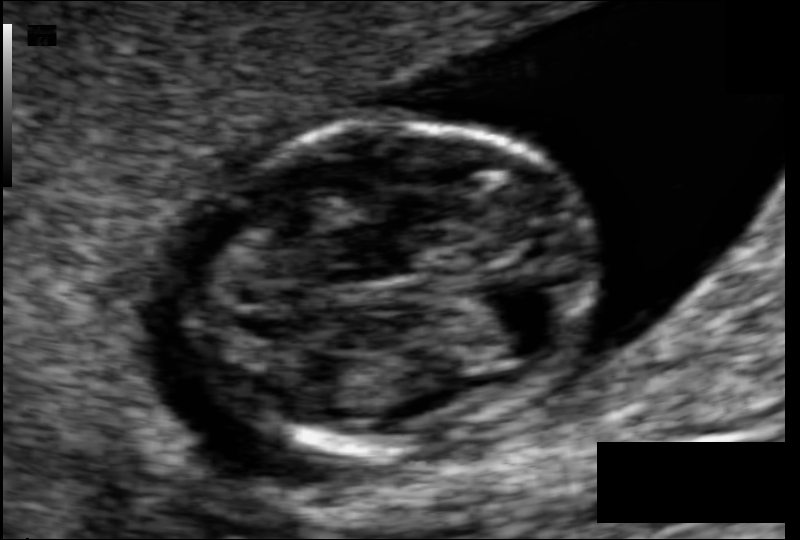
Fetal head ultrasound. Image width: 49.9 mm. Give [x1,y1,x2,y2] bounding boxes for each visible structure among: fetal head, CSP, LV.

Head: [184,122,594,451]